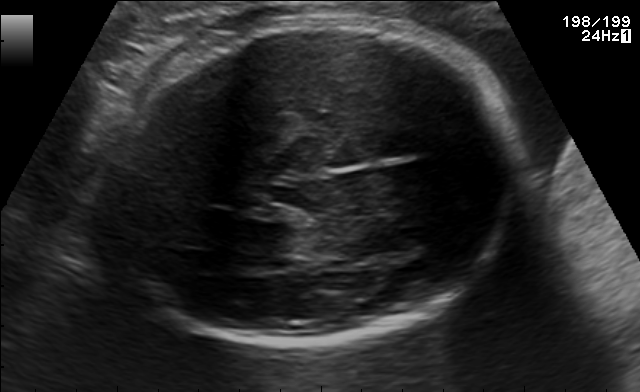
Which standard ultrasound plane is shown: fetal abdomen, fetal brain, fetal femur, fetal thorax, maternal cervix, or other? If it's fetal brain and one of the three standard brain planes (trans-thalamic, trans-cerebellum, trans-ventricular), name which.

Fetal brain (trans-thalamic plane)